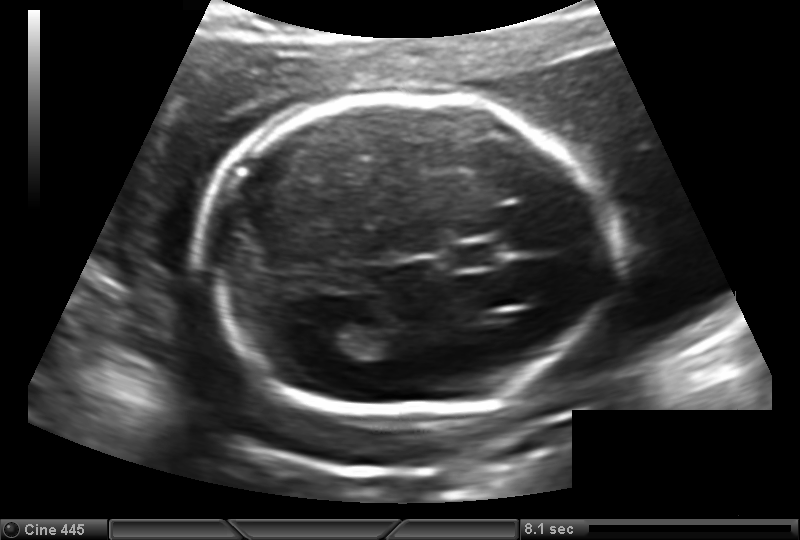
Estimate the fetal head circumference from this 2D ultrasound.

Head circumference: 180.6 mm (image width 119.4 mm).